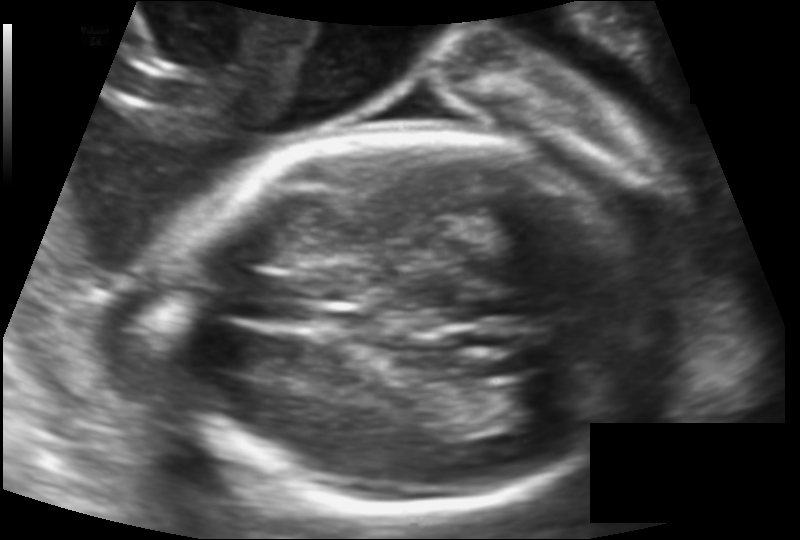
Estimate the fetal head circumference from this 2D ultrasound.

Head circumference: 177.5 mm (image width 106.2 mm).